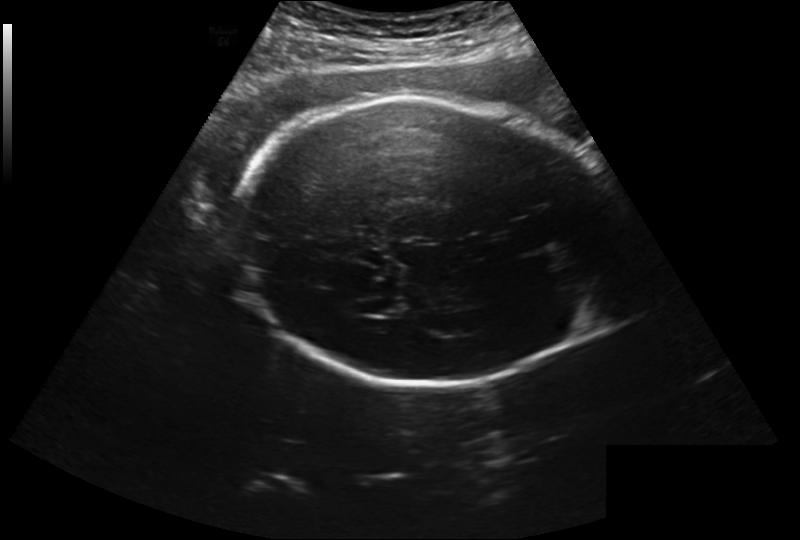
What is the fetal head circumference? Image width is 208.3 mm.

282.4 mm